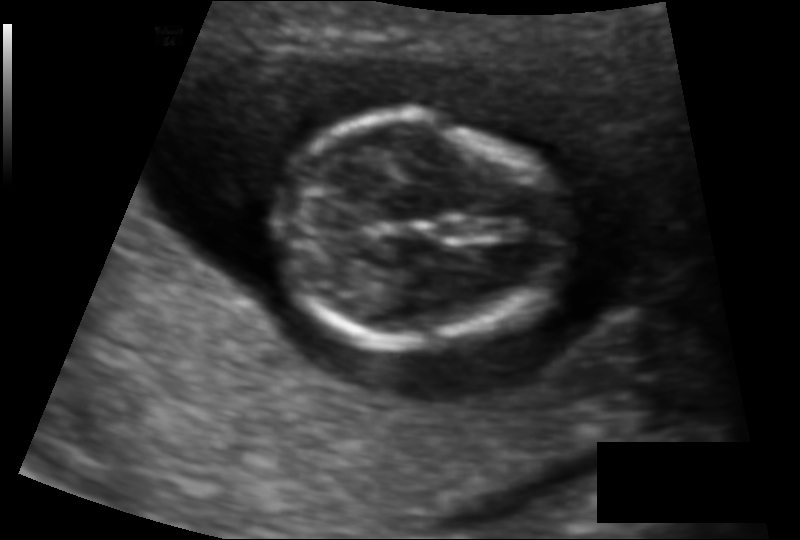
Measure the fetal head circumference shown in this ultrasound image. Image width: 76.6 mm.

Head circumference: 82.3 mm.